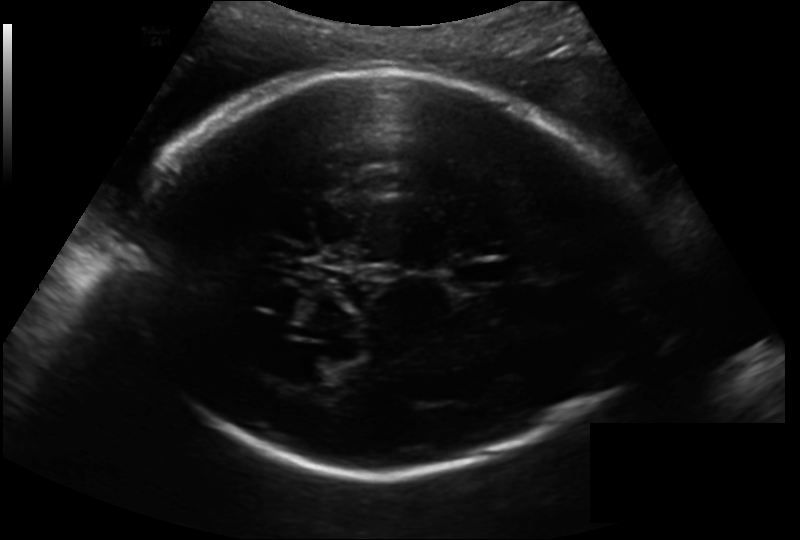
From this fetal ultrasound, estimate the head circumference (image width 154.5 mm).

Head circumference: 280.6 mm.